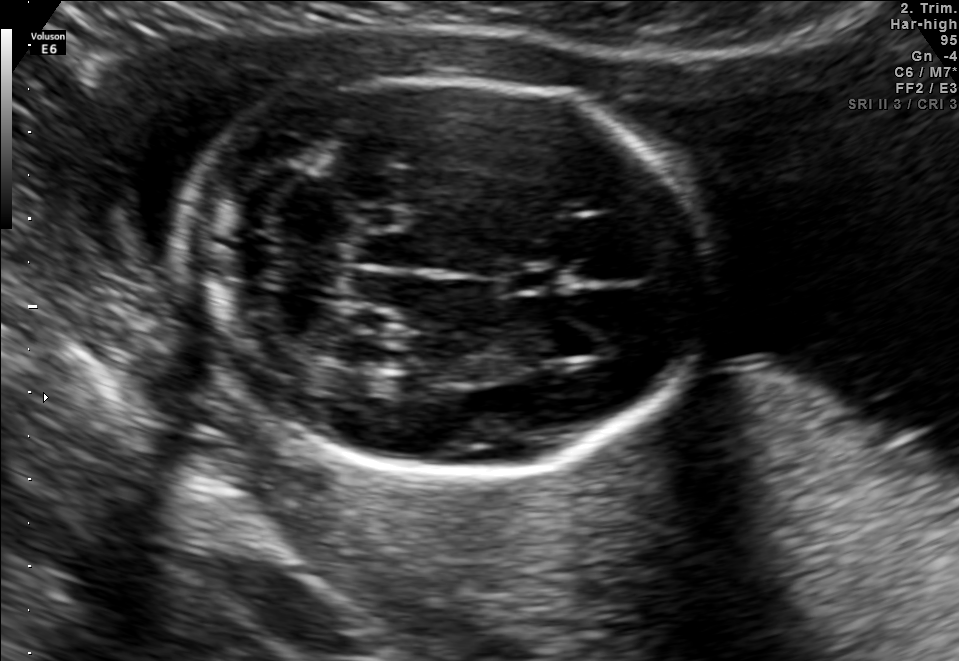
Fetal brain, trans-cerebellum plane. Locate the fetal head.

Head: [183,78,714,479]